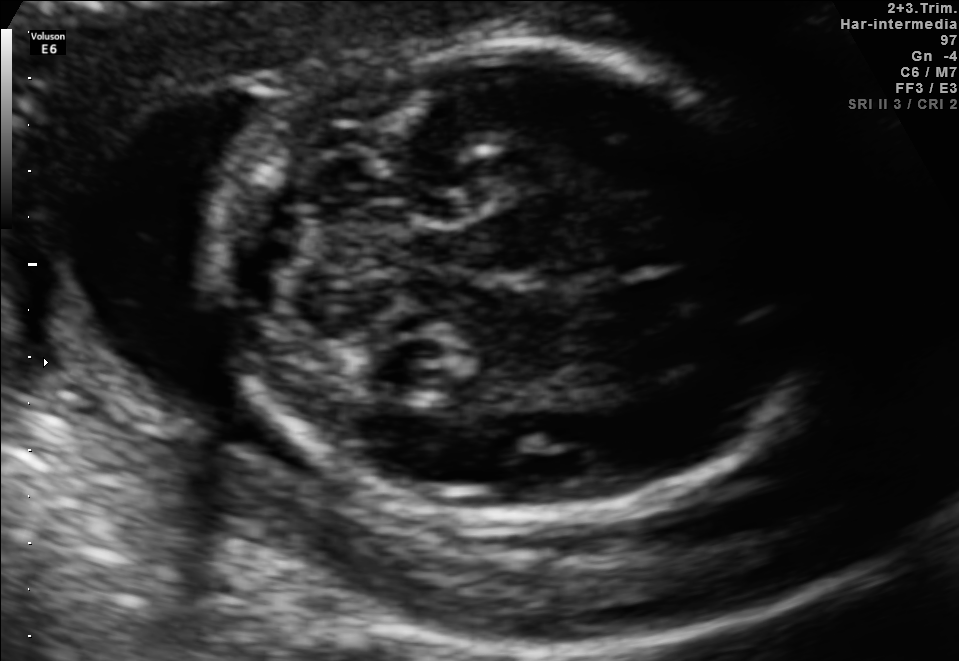
Fetal brain, trans-cerebellum plane. Locate the fetal head.

Head: [212,42,831,515]